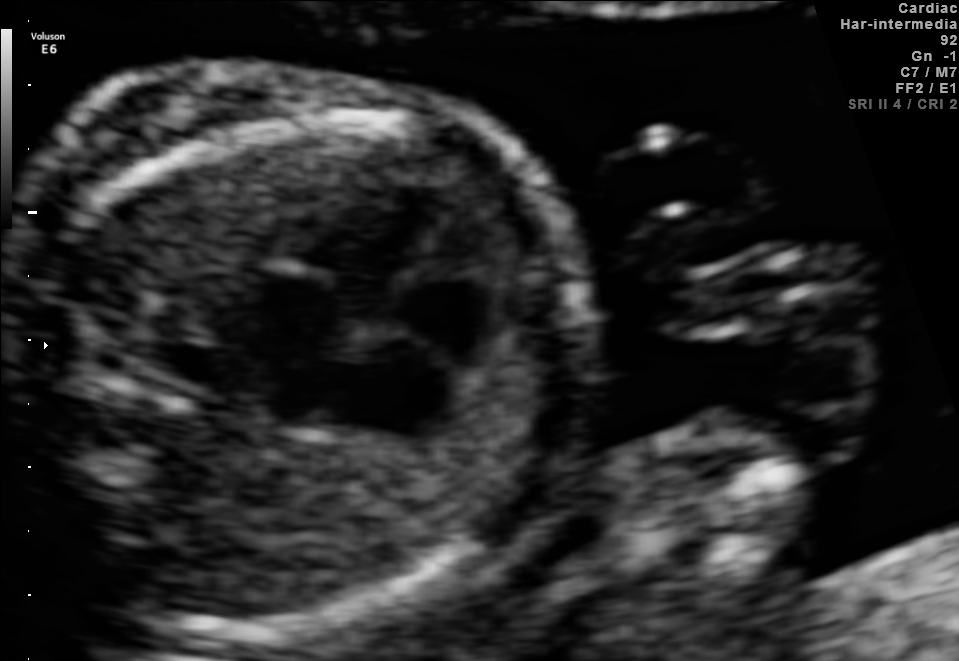
Classify this ultrasound image as one of these — fetal abdomen, fetal brain, fetal femur, fetal thorax, maternal cervix, or other. If it's fetal brain and one of the three standard brain planes (trans-thalamic, trans-cerebellum, trans-ventricular), name which.

Fetal thorax